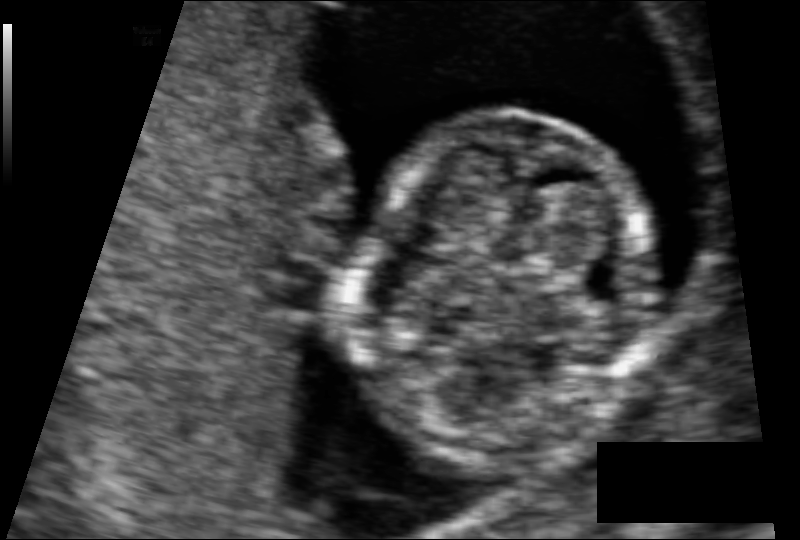
What is the fetal head circumference? Image width is 58.9 mm.

79.0 mm